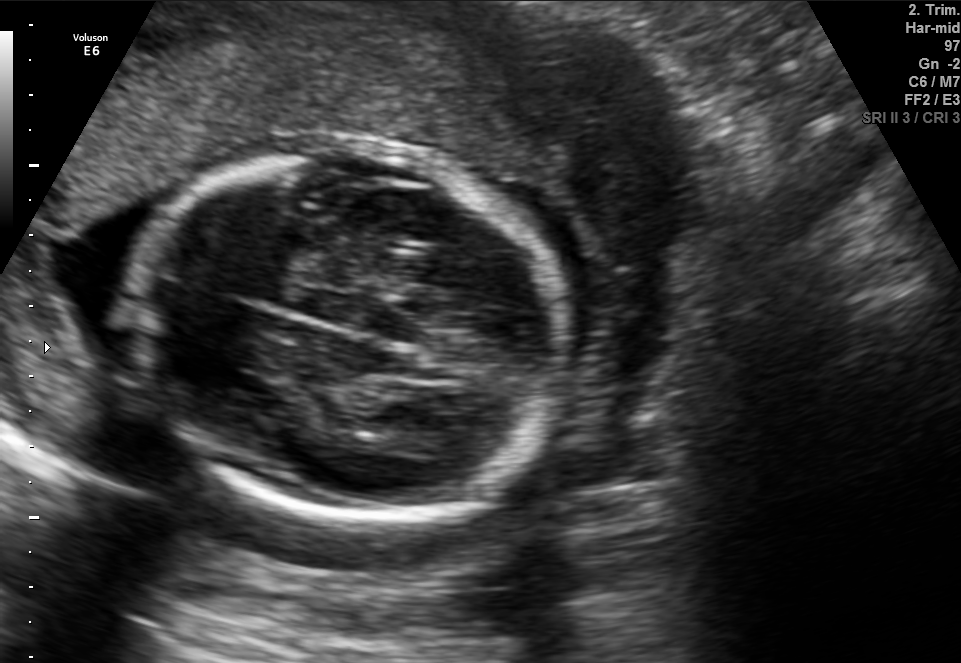
Fetal brain, trans-thalamic plane. Locate the fetal head.

Head: [122,147,572,520]